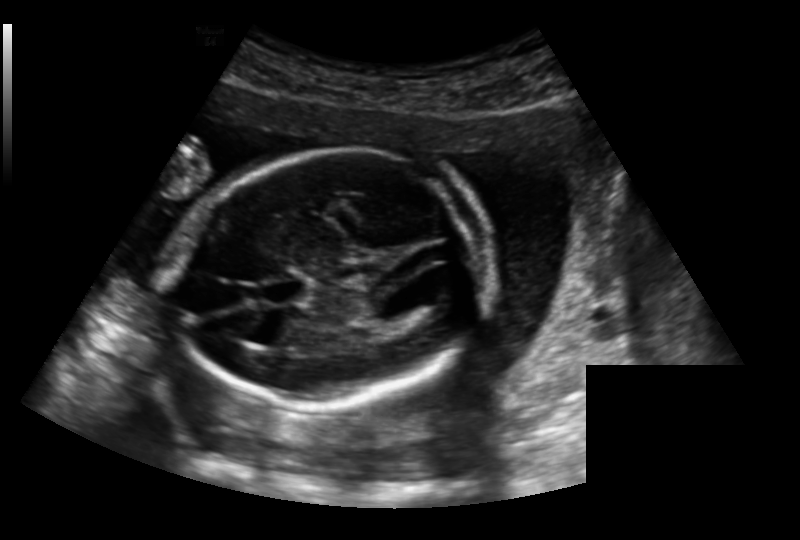
Fetal head ultrasound. Image width: 152.5 mm. Where is the cavum septum pellucidum?

CSP bounding box: [263,275,307,306]